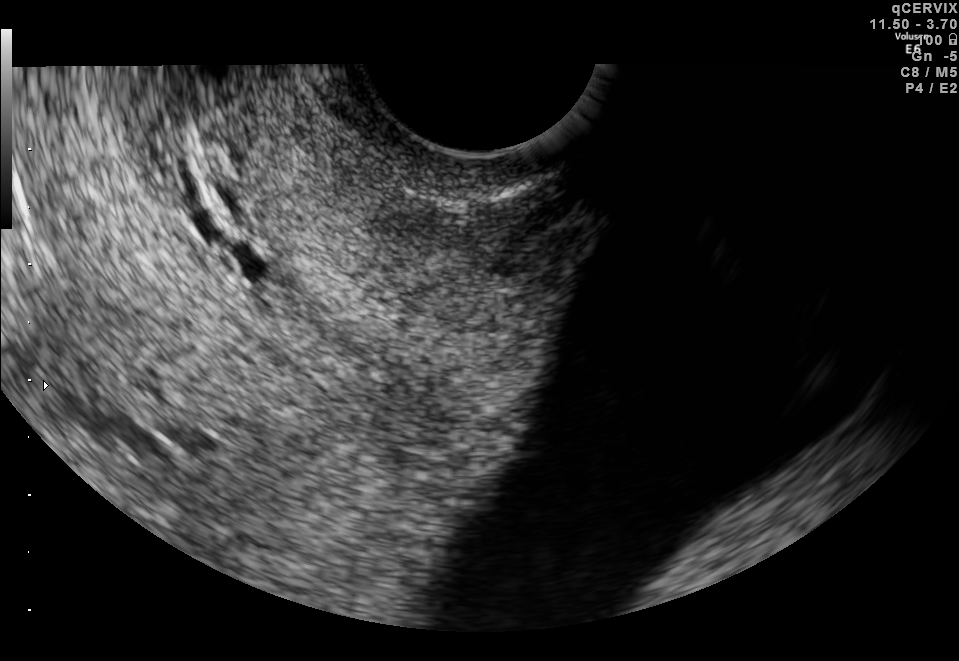
Identify the standard plane in this ultrasound image: fetal abdomen, fetal brain, fetal femur, fetal thorax, maternal cervix, or other. If it's fetal brain and one of the three standard brain planes (trans-thalamic, trans-cerebellum, trans-ventricular), name which.

Maternal cervix